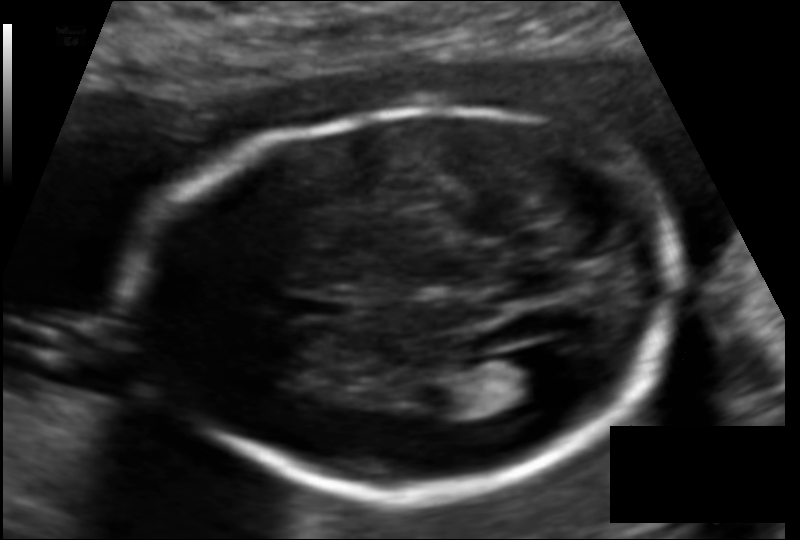
Fetal head ultrasound. Image width: 91.1 mm. Locate the cavum septum pellucidum.

CSP: [289,293,350,319]